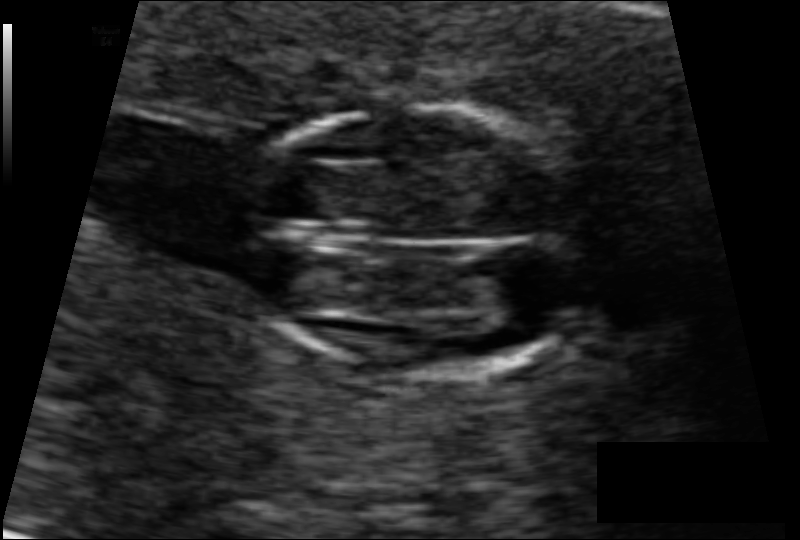
Estimate the fetal head circumference from this 2D ultrasound. Image width: 60.3 mm.

Head circumference: 77.6 mm.